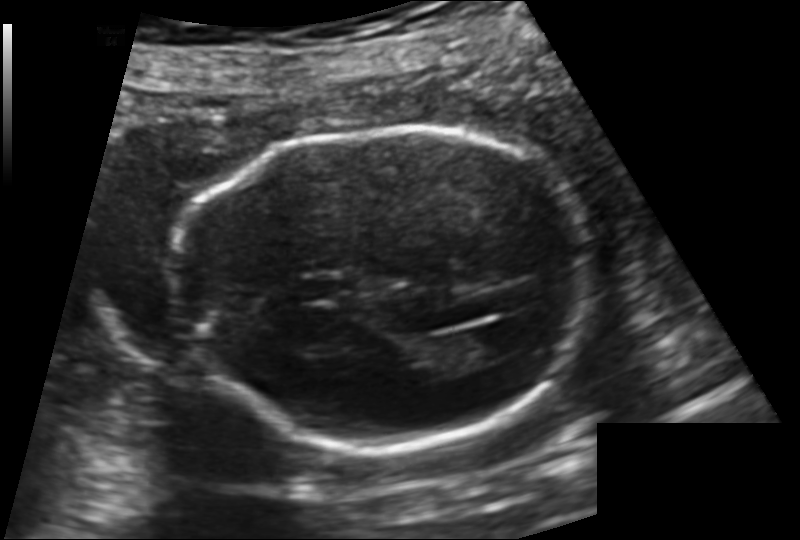
From this fetal ultrasound, estimate the head circumference (image width 115.3 mm).

Head circumference: 172.1 mm.